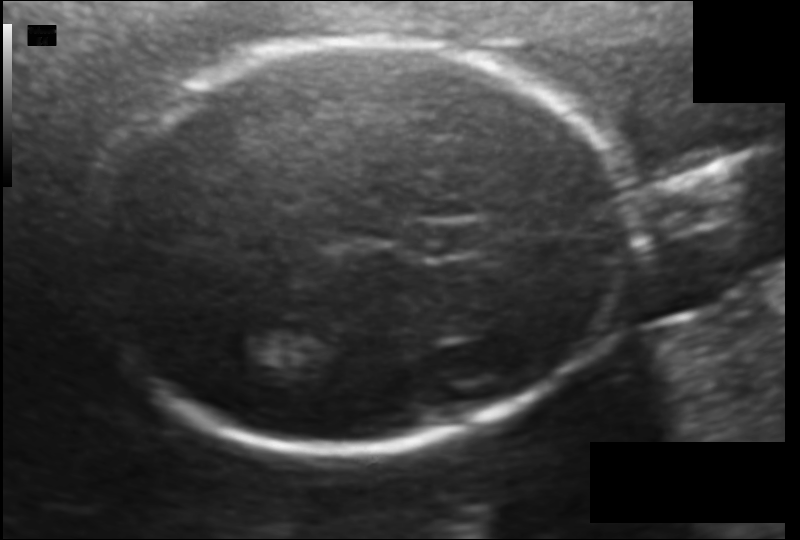
Fetal head ultrasound. Image width: 90.8 mm. Locate the fetal head.

Head: [85,40,626,449]